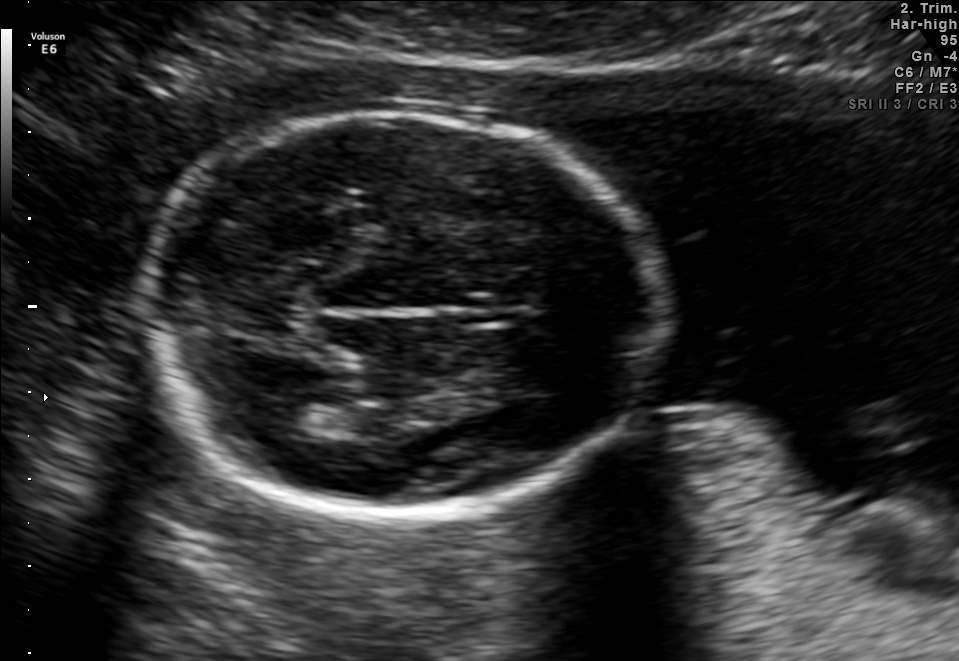
In this fetal brain, trans-thalamic plane, give bounding boxes for the head outline, cavum septum pellucidum (CSP), and lateral ventricle (LV), where visible.

Head: [133,110,662,517]
Lateral ventricle: [261,396,319,439]